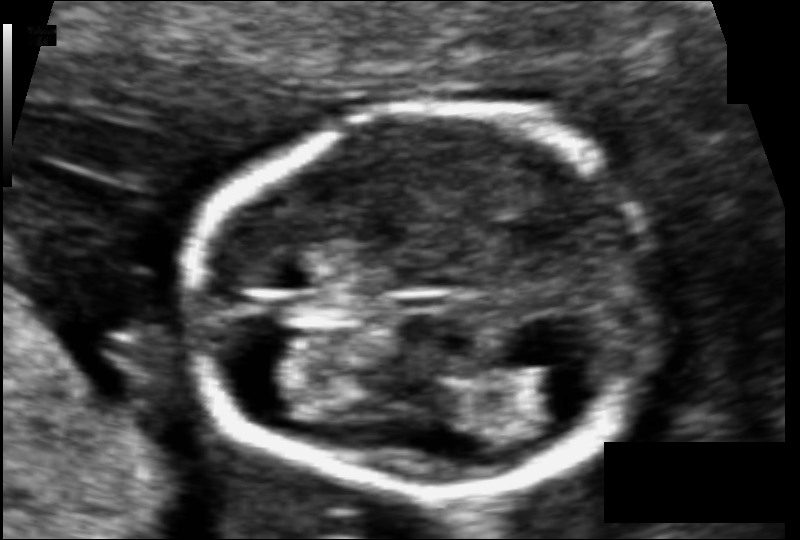
What is the fetal head circumference? Image width is 52.4 mm.

90.3 mm